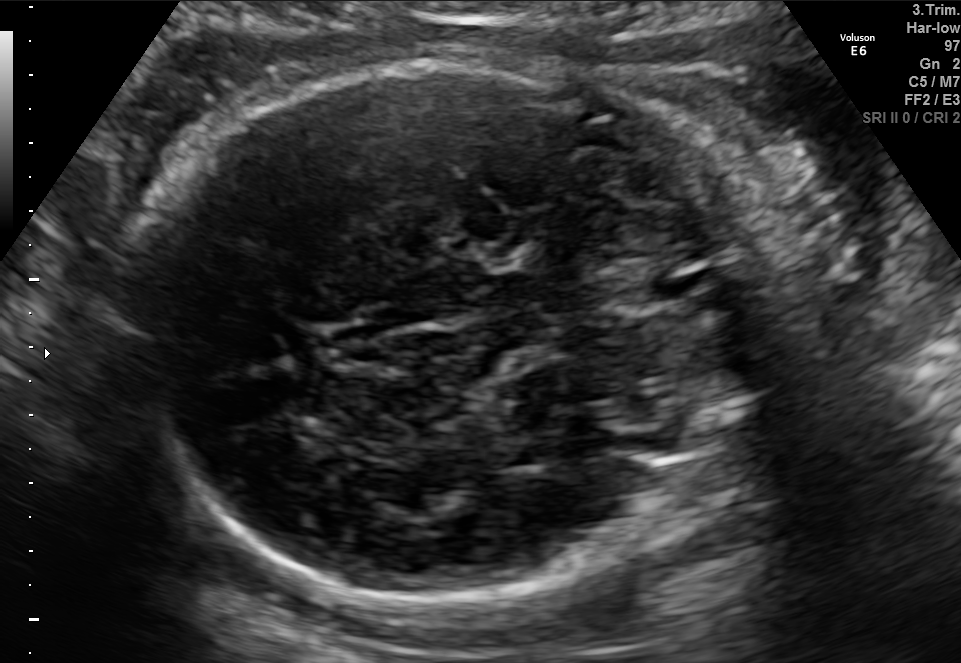
In this fetal brain, trans-cerebellum plane, give the bounding box of the fetal head.

[129,59,748,598]